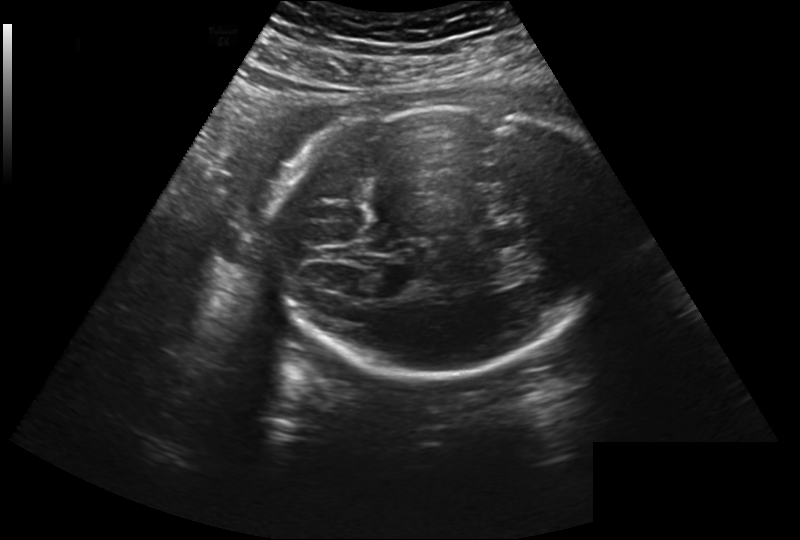
Fetal head ultrasound. Image width: 208.3 mm. Locate the lateral ventricle.

Lateral ventricle: [320,263,372,298]